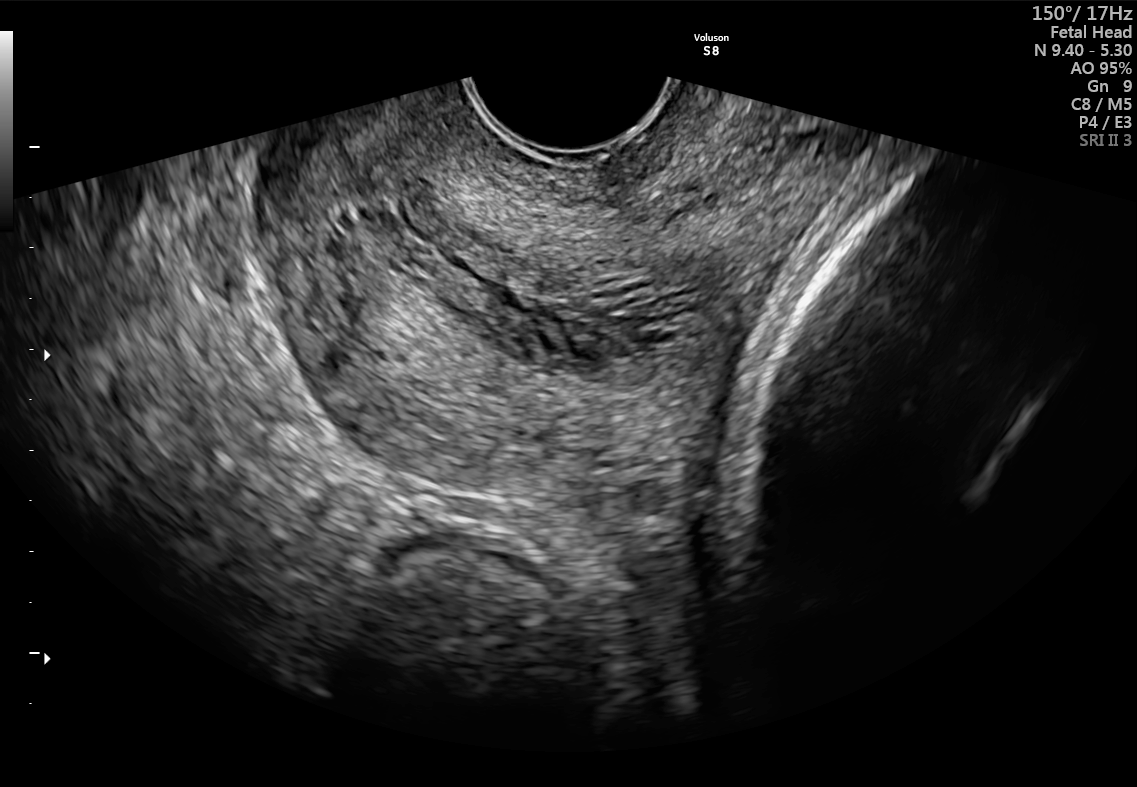
Which standard ultrasound plane is shown: fetal abdomen, fetal brain, fetal femur, fetal thorax, maternal cervix, or other? If it's fetal brain and one of the three standard brain planes (trans-thalamic, trans-cerebellum, trans-ventricular), name which.

Maternal cervix